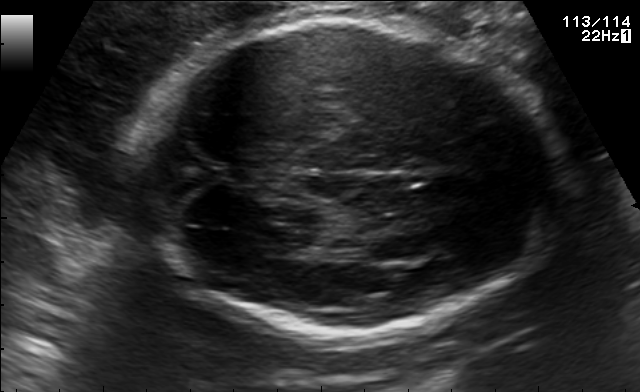
In this fetal brain, trans-thalamic plane, give bounding boxes for the head outline, cavum septum pellucidum (CSP), and lateral ventricle (LV), where visible.

Head: [131,18,577,336]